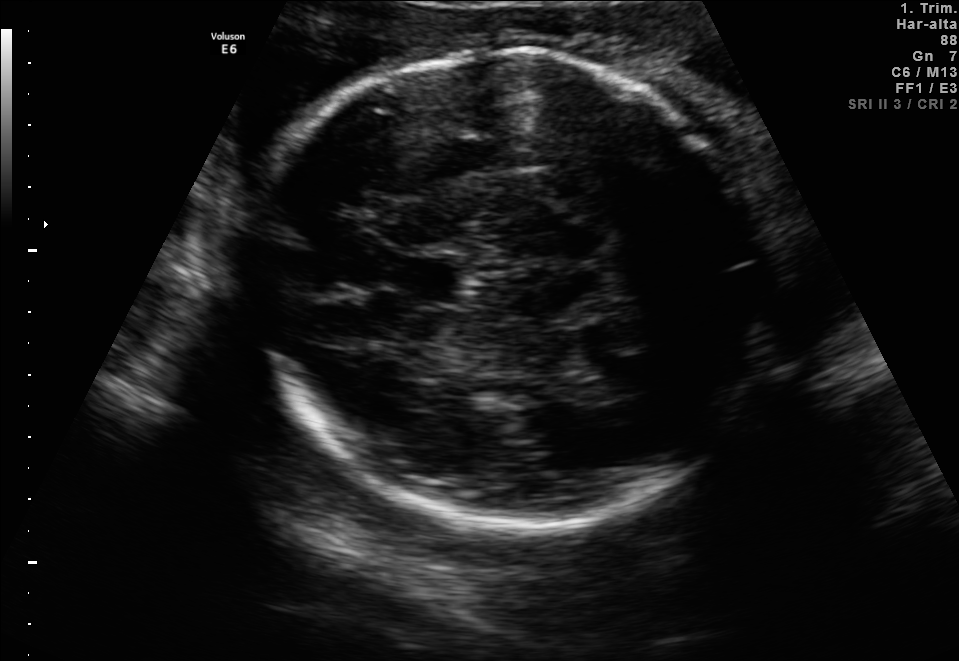
In this fetal brain, trans-thalamic plane, give the bounding box of the cavum septum pellucidum.

[399,256,460,303]